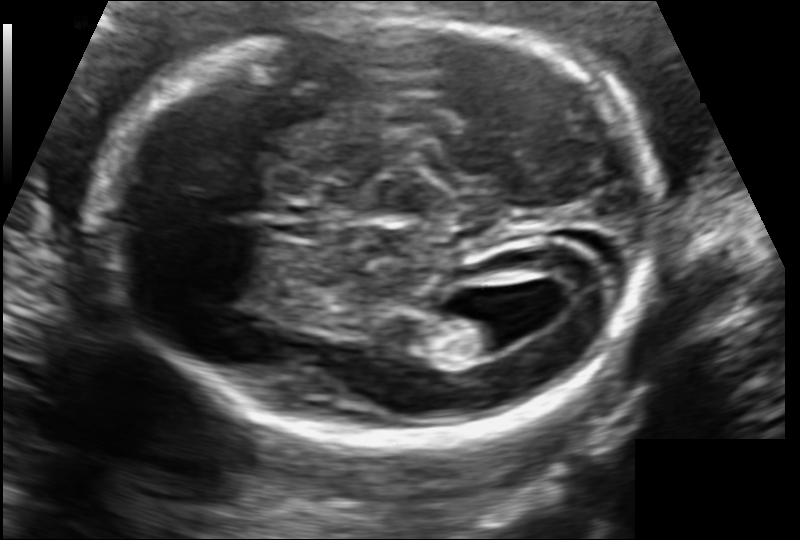
Estimate the fetal head circumference from this 2D ultrasound.

Head circumference: 172.9 mm (image width 87.0 mm).